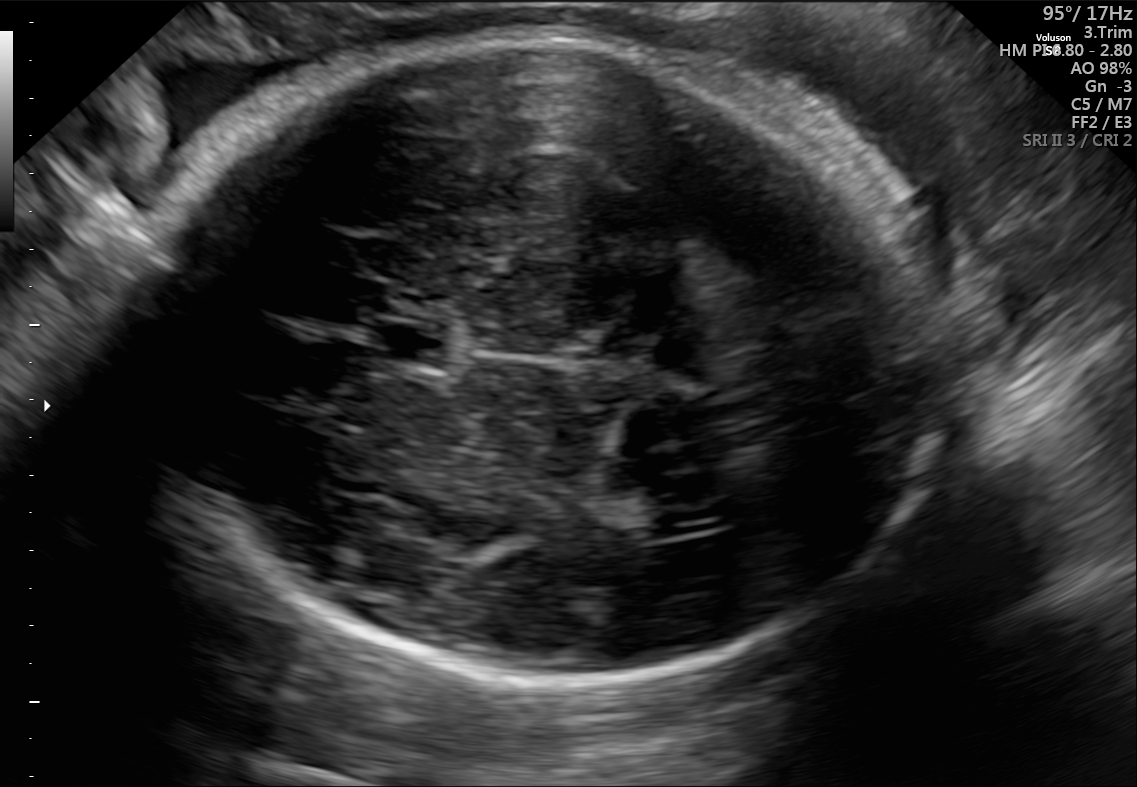
Fetal brain, trans-ventricular plane. Locate the fetal head and, if visible, the cavum septum pellucidum (CSP) and lateral ventricle (LV). Give bounding boxes as [x1,y1,x2,y2].

Head: [146,26,965,687]
CSP: [370,318,437,366]